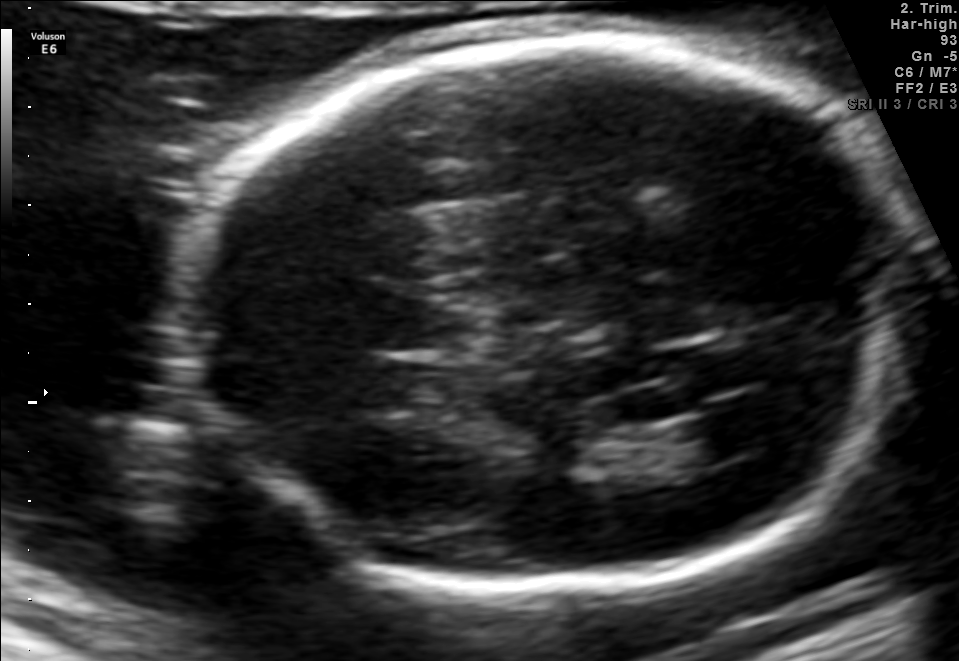
Fetal brain, trans-ventricular plane. Locate the fetal head.

Head: [159,31,932,606]